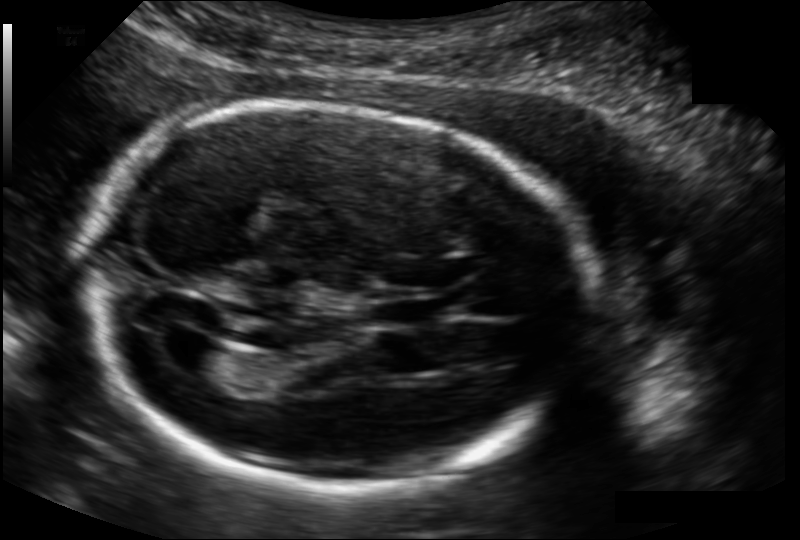
Fetal head ultrasound. Image width: 107.6 mm. Where is the lateral ventricle?

Lateral ventricle bounding box: [162,323,230,383]